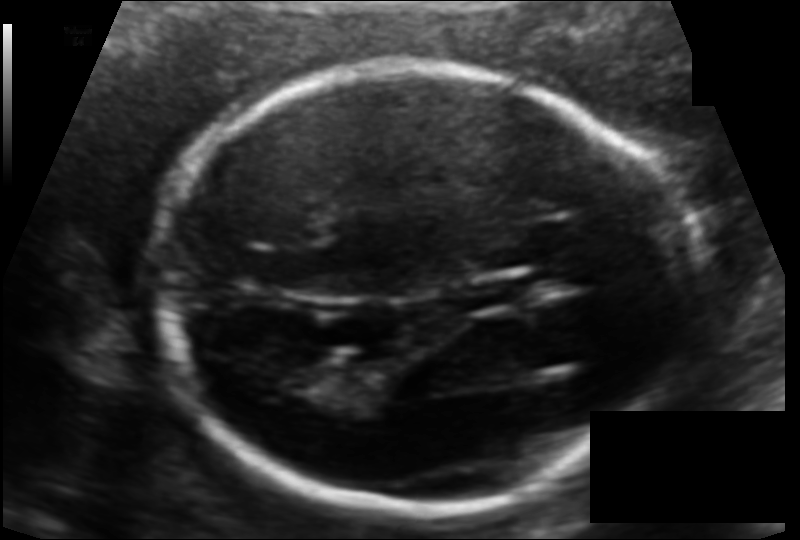
Estimate the fetal head circumference from this 2D ultrasound. Image width: 85.9 mm.

Head circumference: 170.3 mm.